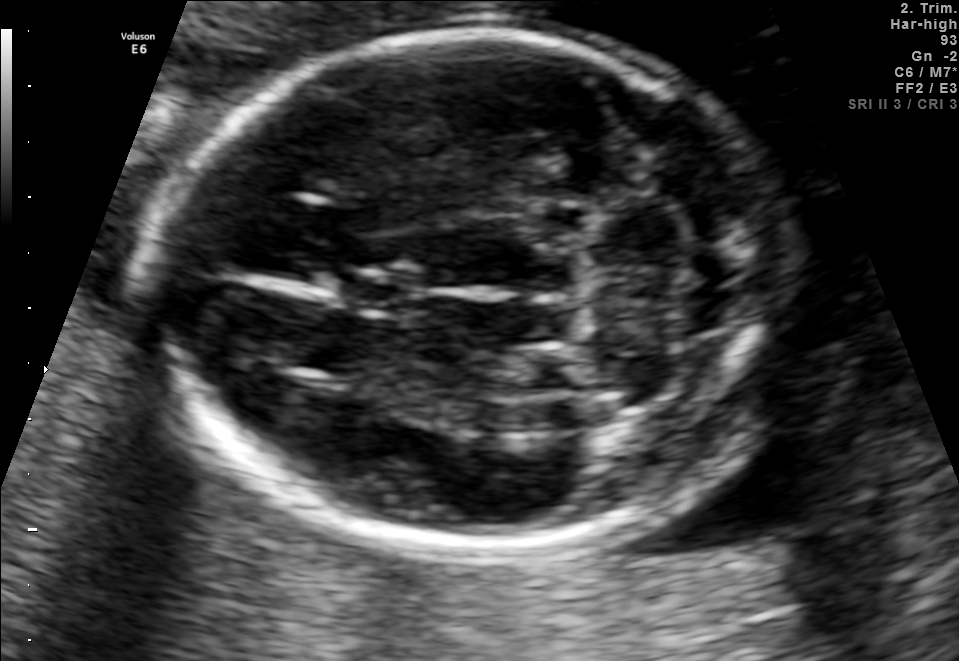
In this fetal brain, trans-cerebellum plane, give bounding boxes for the head outline, cavum septum pellucidum (CSP), and lateral ventricle (LV), where visible.

Head: [154,29,805,552]
CSP: [337,267,423,317]